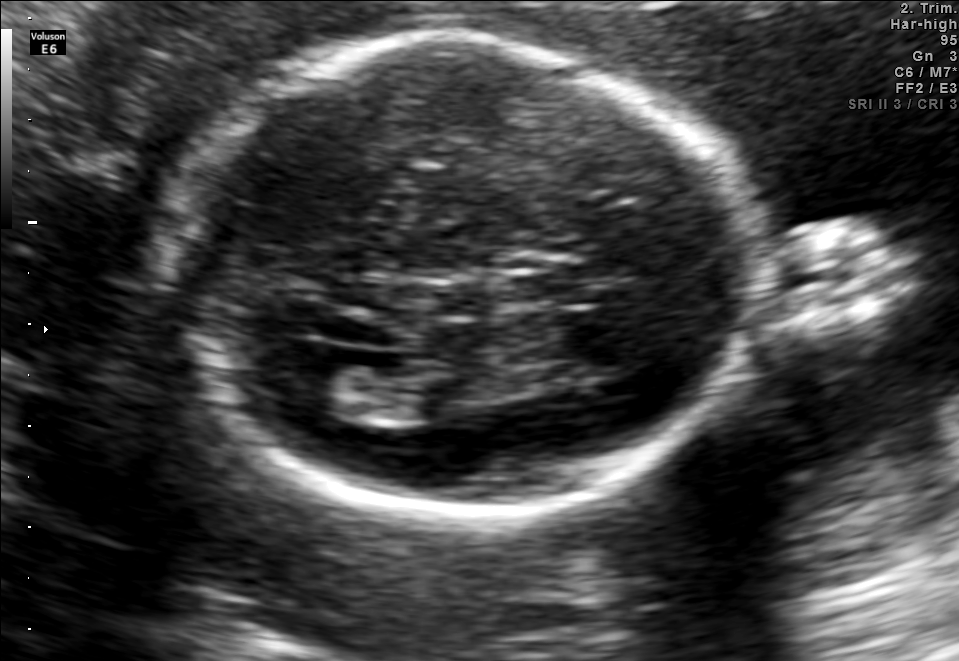
Fetal brain, trans-ventricular plane. Locate the fetal head.

Head: [154,32,769,521]